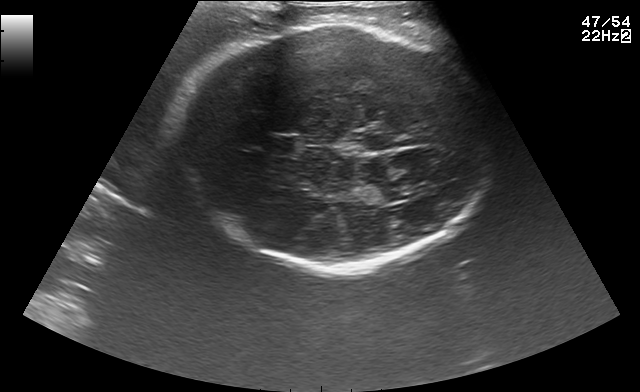
Identify the standard plane in this ultrasound image: fetal abdomen, fetal brain, fetal femur, fetal thorax, maternal cervix, or other. If it's fetal brain and one of the three standard brain planes (trans-thalamic, trans-cerebellum, trans-ventricular), name which.

Fetal brain (trans-thalamic plane)